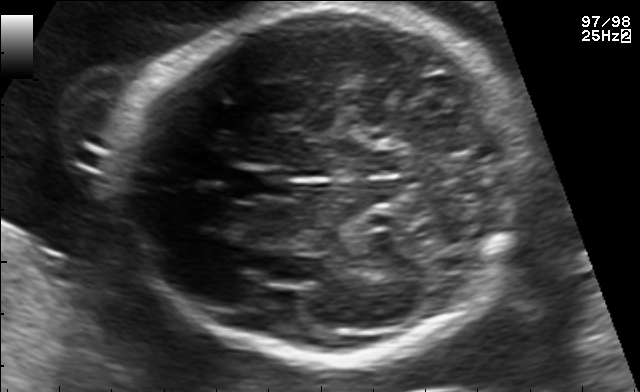
Fetal brain, trans-thalamic plane. Where is the cavum septum pellucidum?

CSP bounding box: [228,171,289,197]